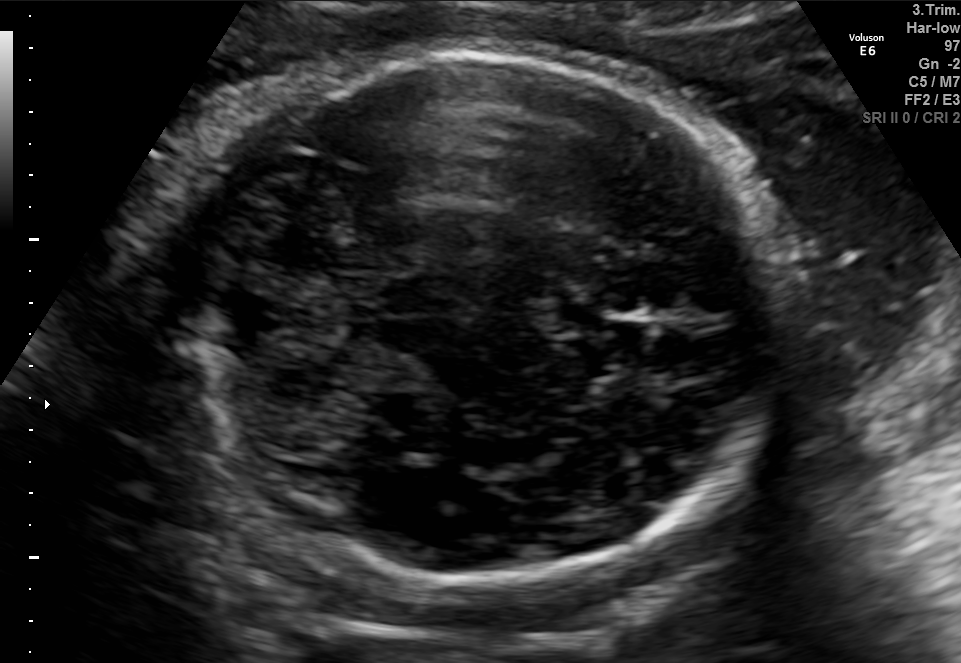
Fetal brain, trans-cerebellum plane. Where is the fetal head?

Head bounding box: [163,55,778,578]